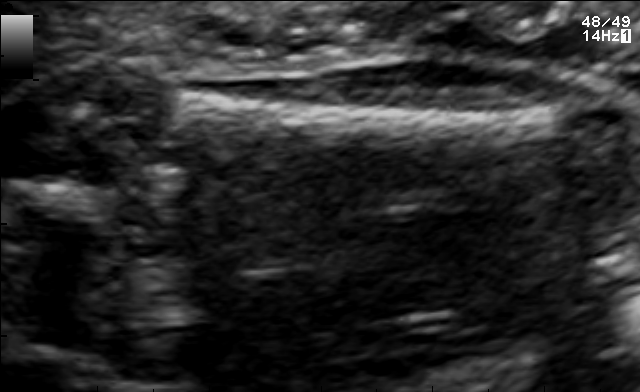
This is a 2D ultrasound frame. Does it show fetal abdomen, fetal brain, fetal femur, fetal thorax, maternal cervix, or other? If it's fetal brain and one of the three standard brain planes (trans-thalamic, trans-cerebellum, trans-ventricular), name which.

Fetal femur